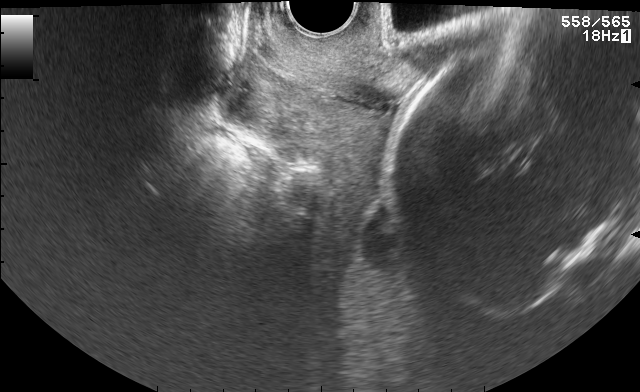
Identify the standard plane in this ultrasound image: fetal abdomen, fetal brain, fetal femur, fetal thorax, maternal cervix, or other. If it's fetal brain and one of the three standard brain planes (trans-thalamic, trans-cerebellum, trans-ventricular), name which.

Maternal cervix